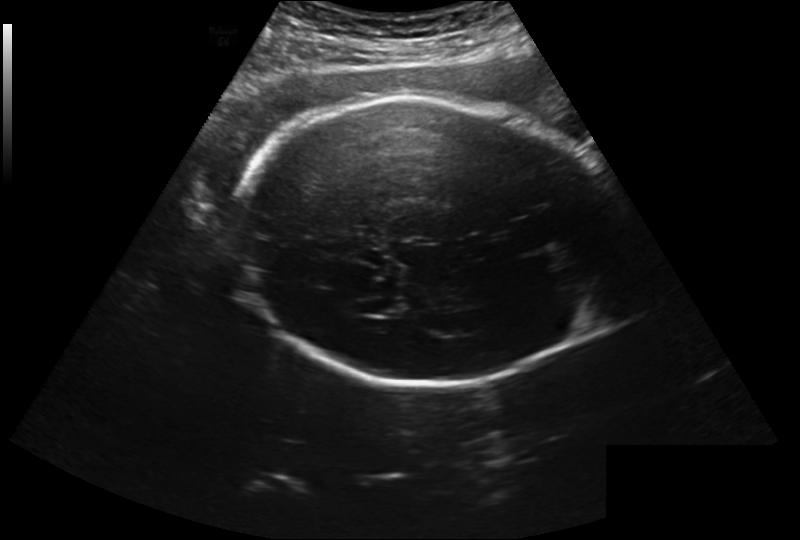
Fetal head ultrasound. Image width: 208.3 mm. Where is the lateral ventricle?

Lateral ventricle bounding box: [369,297,407,315]